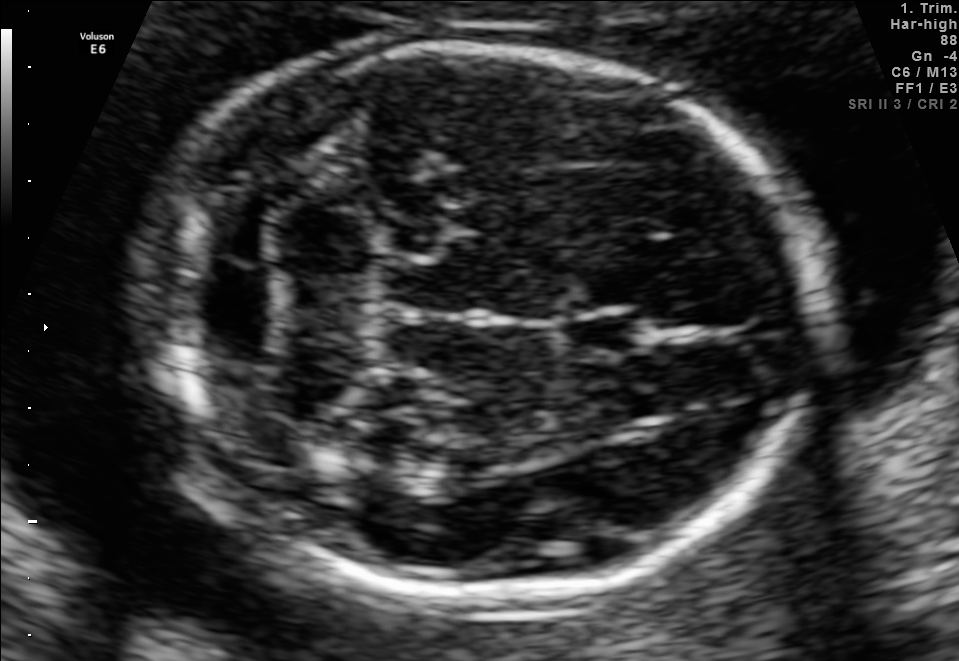
Fetal brain, trans-cerebellum plane. Locate the fetal head and, if visible, the cavum septum pellucidum (CSP) and lateral ventricle (LV). Give bounding boxes as [x1,y1,x2,y2].

Head: [138,48,821,597]
CSP: [565,305,650,359]